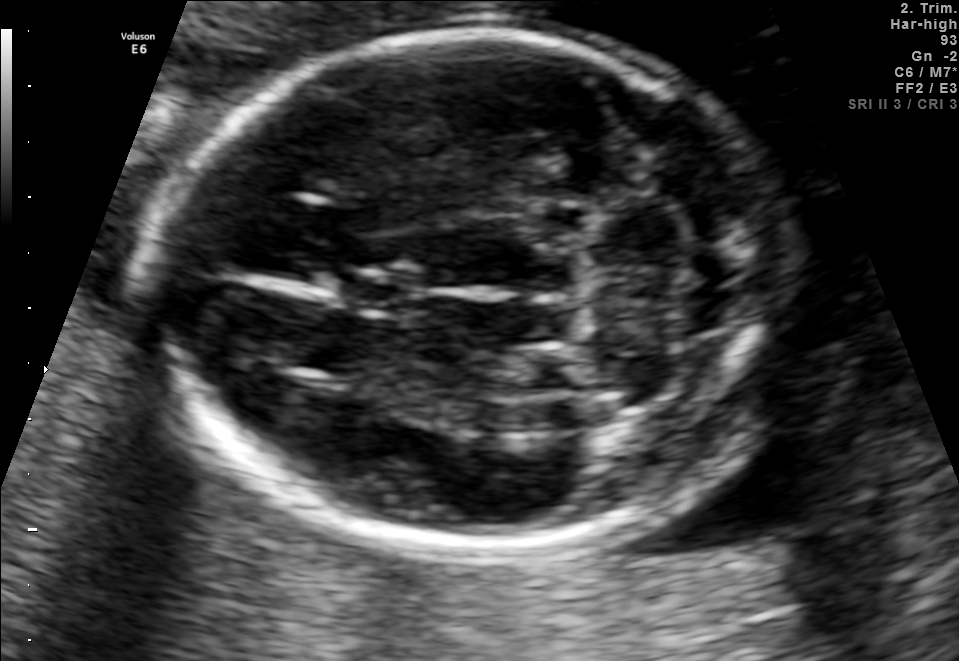
In this fetal brain, trans-cerebellum plane, give the bounding box of the fetal head.

[154,29,805,552]